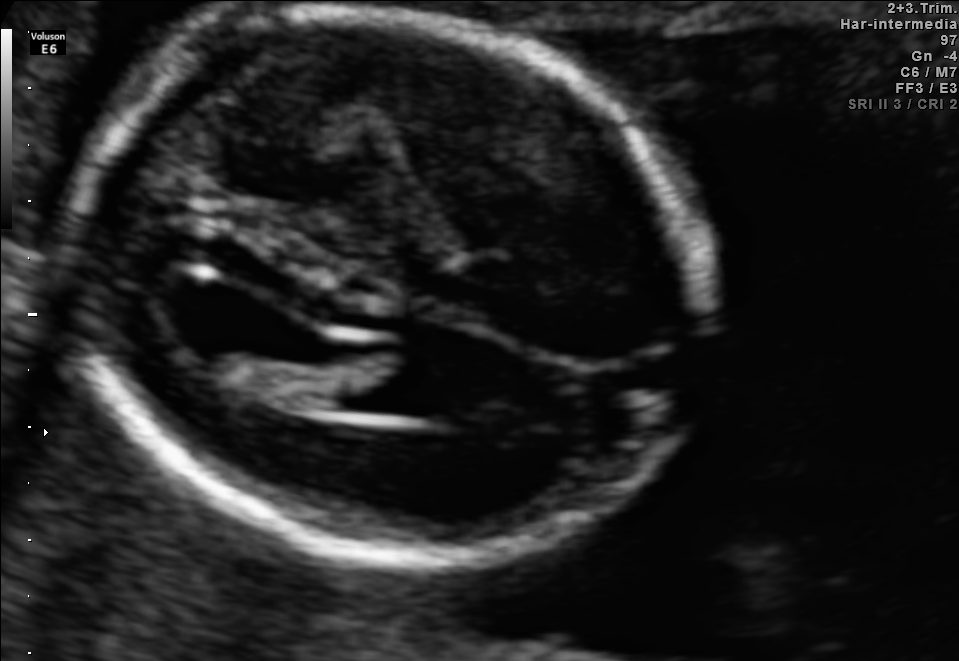
Fetal brain, trans-ventricular plane. Locate the fetal head and, if visible, the cavum septum pellucidum (CSP) and lateral ventricle (LV). Give bounding boxes as [x1,y1,x2,y2].

Head: [54,4,729,577]